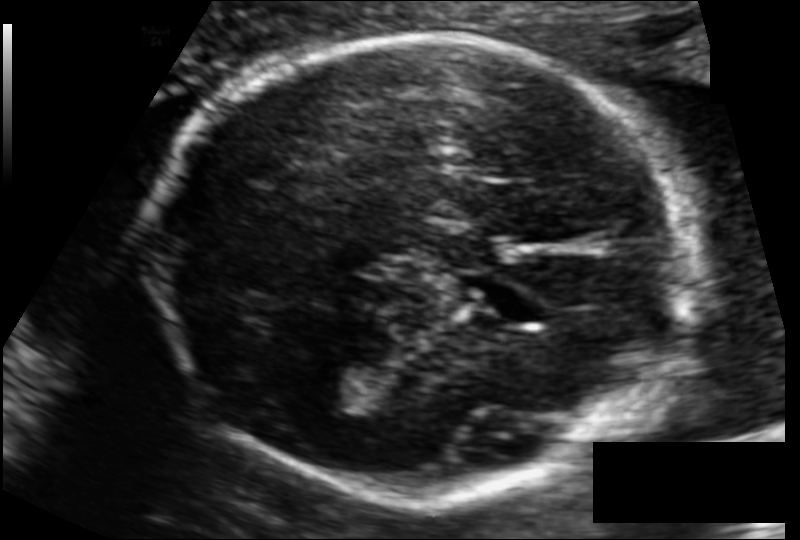
Estimate the fetal head circumference from this 2D ultrasound. Image width: 89.9 mm.

Head circumference: 184.4 mm.